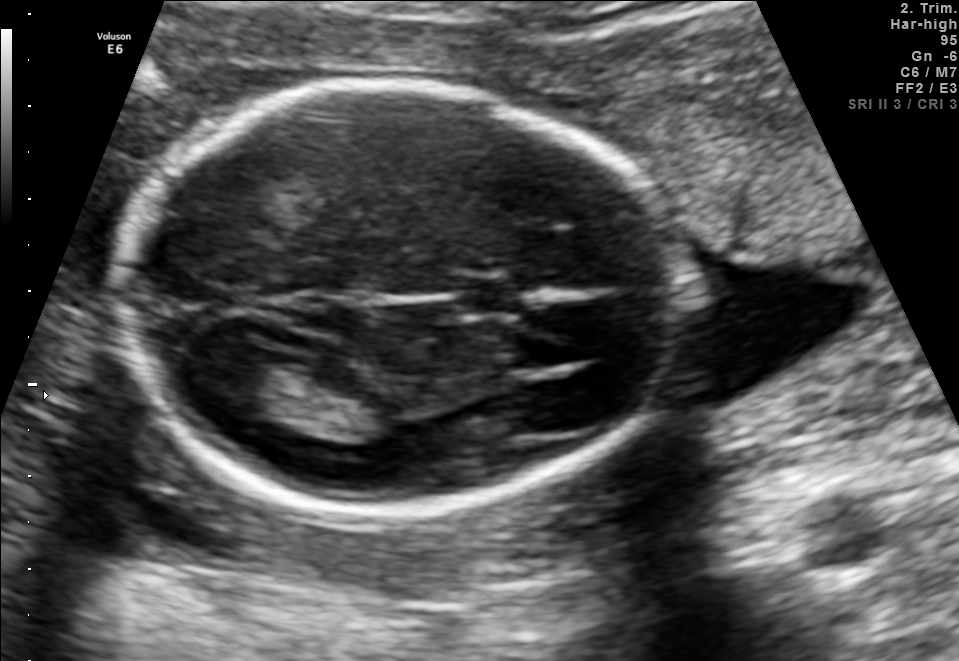
In this fetal brain, trans-thalamic plane, give the bounding box of the fetal head.

[117,87,684,514]